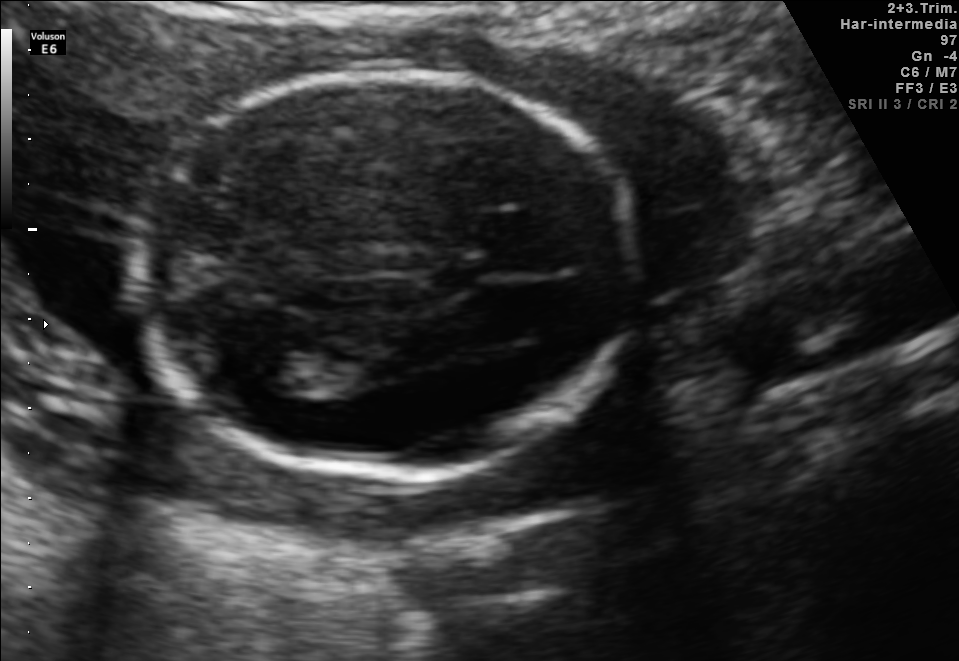
Fetal brain, trans-ventricular plane. Give [x1,y1,x2,y2] bounding boxes for each visible structure among: fetal head, CSP, LV.

Head: [124,65,647,484]